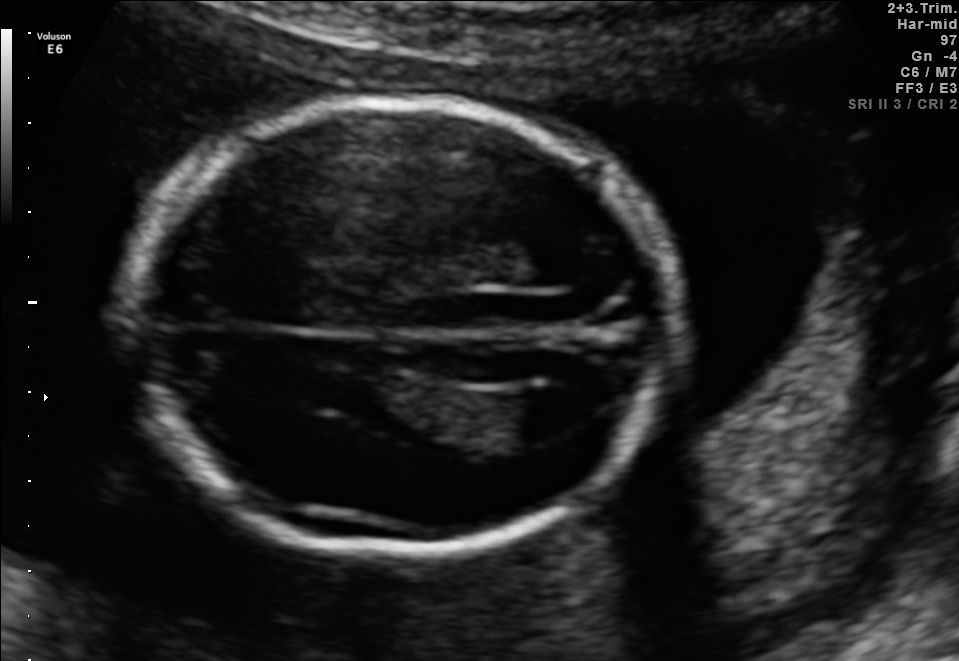
In this fetal brain, trans-ventricular plane, give the bounding box of the lateral ventricle.

[502,374,598,448]